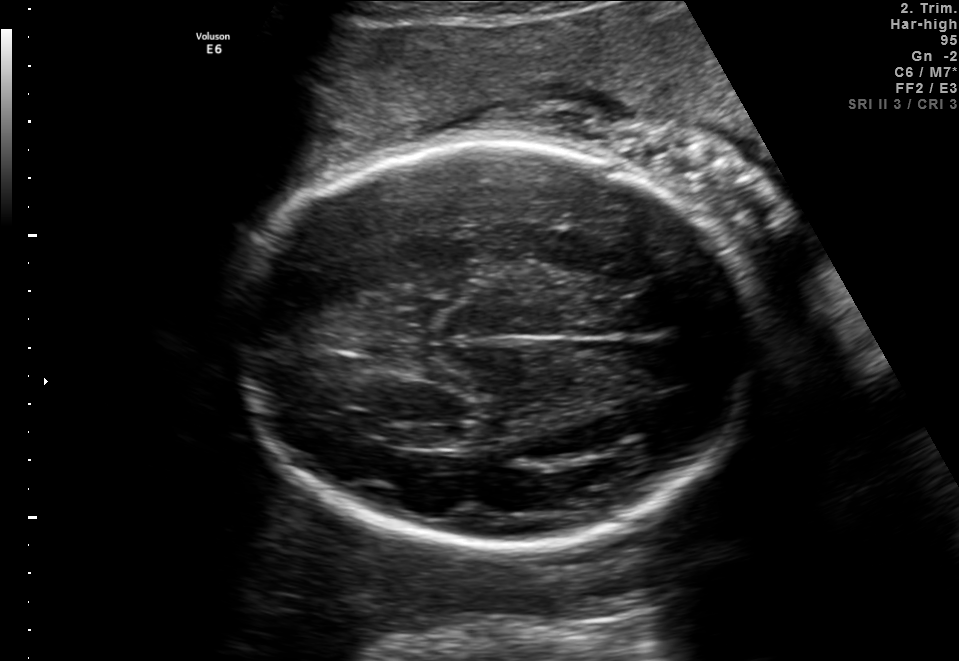
Fetal brain, trans-thalamic plane. Locate the fetal head and, if visible, the cavum septum pellucidum (CSP) and lateral ventricle (LV). Give bounding boxes as [x1,y1,x2,y2].

Head: [225,144,764,547]
Lateral ventricle: [384,425,468,448]